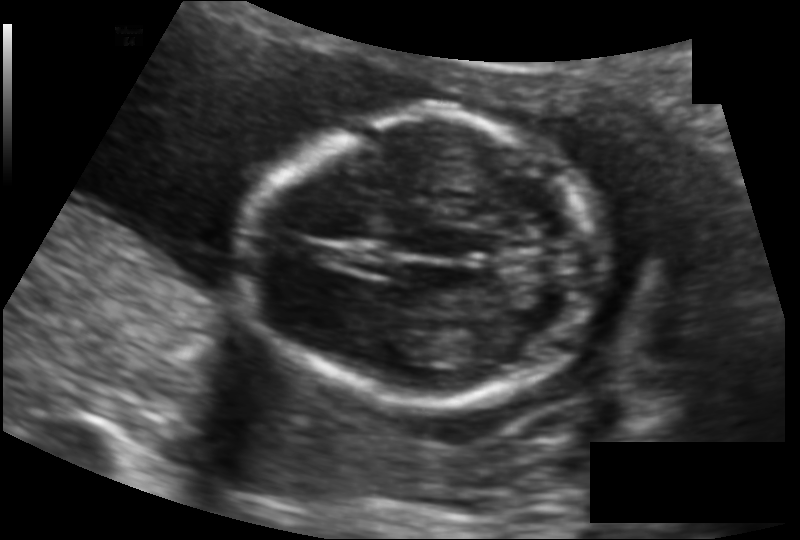
From this fetal ultrasound, estimate the head circumference (image width 97.8 mm).

Head circumference: 129.3 mm.